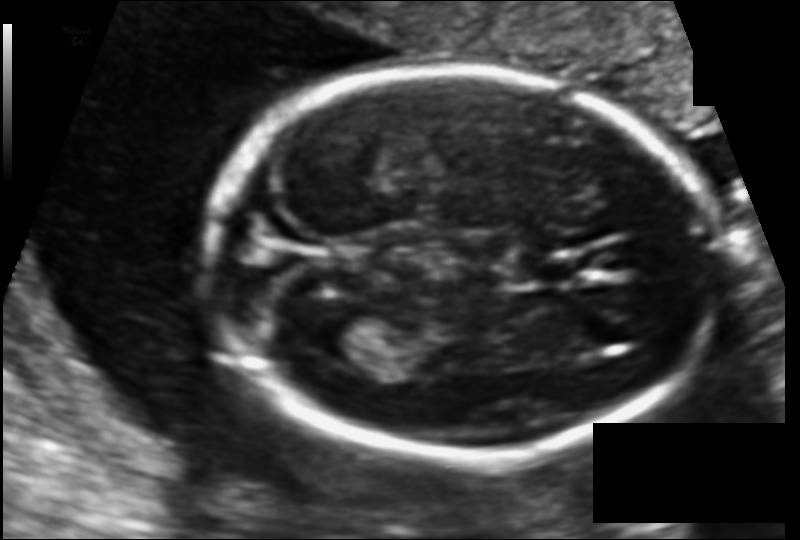
Fetal head ultrasound. Image width: 86.7 mm. Locate the cavum septum pellucidum.

CSP: [519,254,582,287]